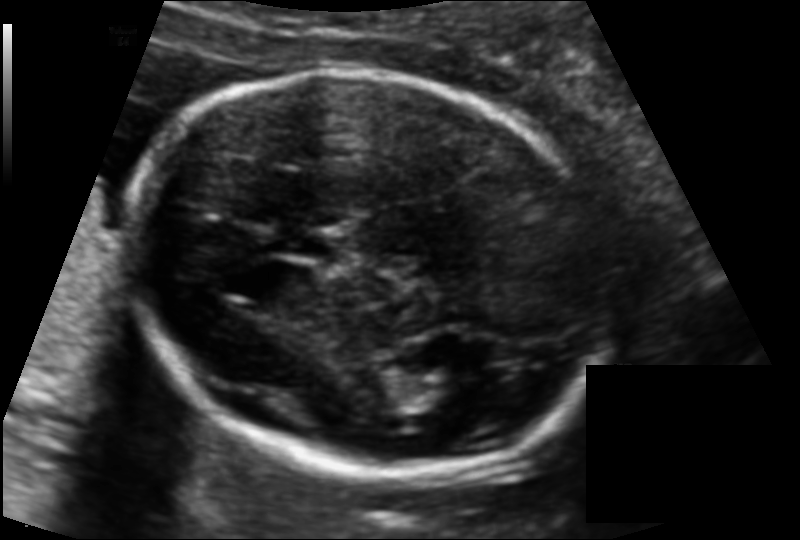
What is the fetal head circumference? Image width is 93.1 mm.

170.1 mm